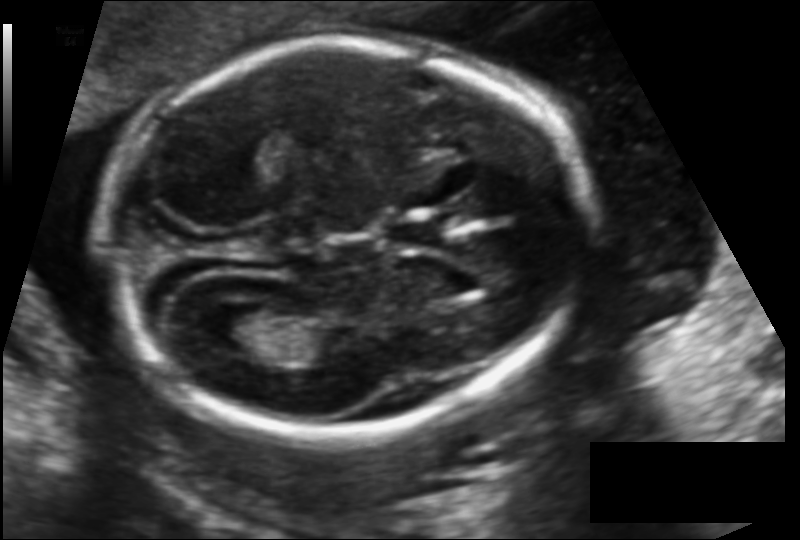
Estimate the fetal head circumference from this 2D ultrasound. Image width: 98.7 mm.

Head circumference: 173.7 mm.